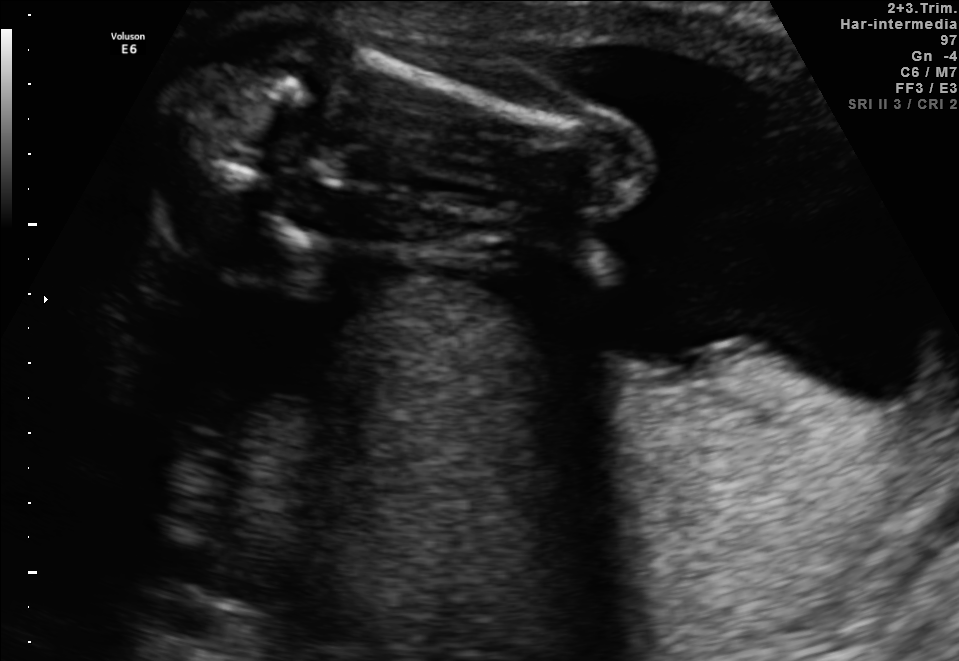
Classify this ultrasound image as one of these — fetal abdomen, fetal brain, fetal femur, fetal thorax, maternal cervix, or other. If it's fetal brain and one of the three standard brain planes (trans-thalamic, trans-cerebellum, trans-ventricular), name which.

Fetal femur